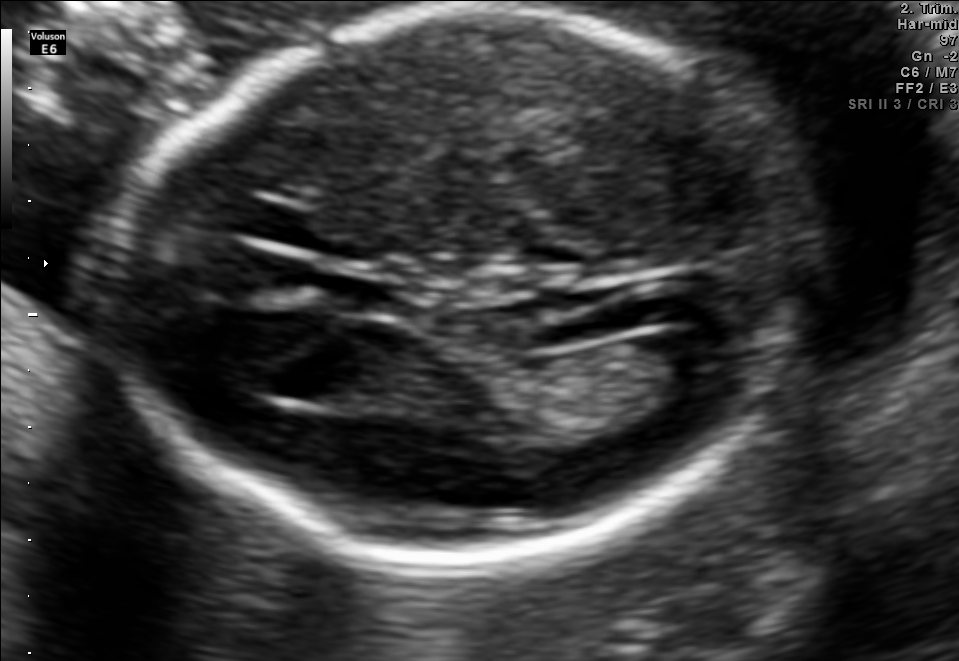
Classify this ultrasound image as one of these — fetal abdomen, fetal brain, fetal femur, fetal thorax, maternal cervix, or other. If it's fetal brain and one of the three standard brain planes (trans-thalamic, trans-cerebellum, trans-ventricular), name which.

Fetal brain (trans-ventricular plane)